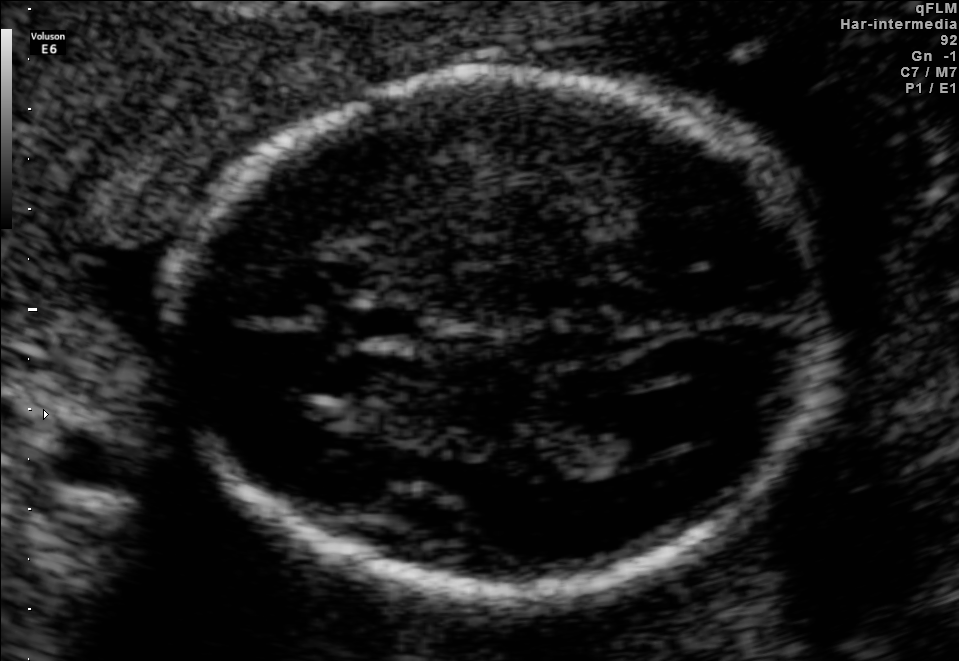
Fetal brain, trans-ventricular plane. Where is the fetal head?

Head bounding box: [153,63,852,604]